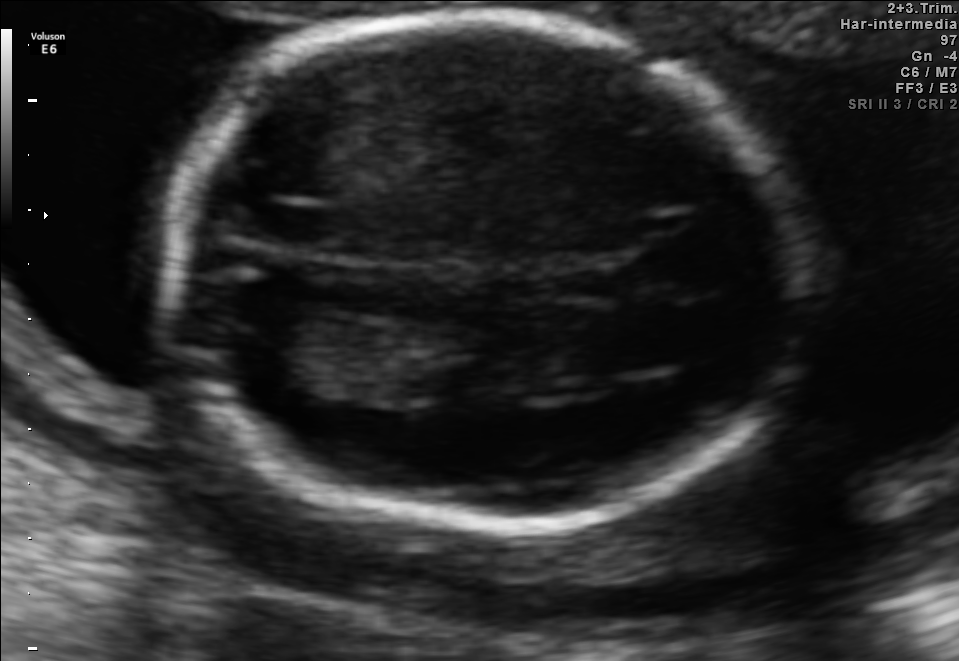
Fetal brain, trans-thalamic plane. Locate the fetal head and, if visible, the cavum septum pellucidum (CSP) and lateral ventricle (LV). Give bounding boxes as [x1,y1,x2,y2].

Head: [169,16,808,531]